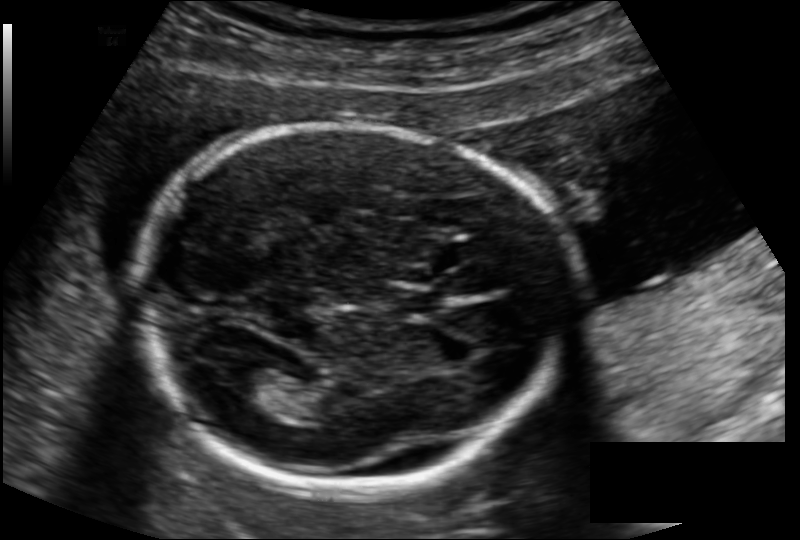
Fetal head ultrasound. Image width: 107.6 mm. Where is the lateral ventricle?

Lateral ventricle bounding box: [226,356,281,404]